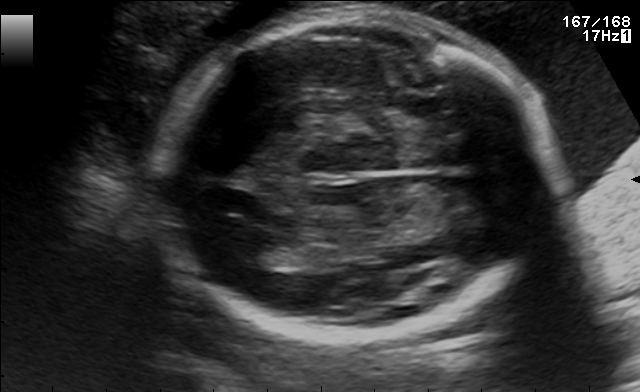
Which standard ultrasound plane is shown: fetal abdomen, fetal brain, fetal femur, fetal thorax, maternal cervix, or other? If it's fetal brain and one of the three standard brain planes (trans-thalamic, trans-cerebellum, trans-ventricular), name which.

Fetal brain (trans-ventricular plane)